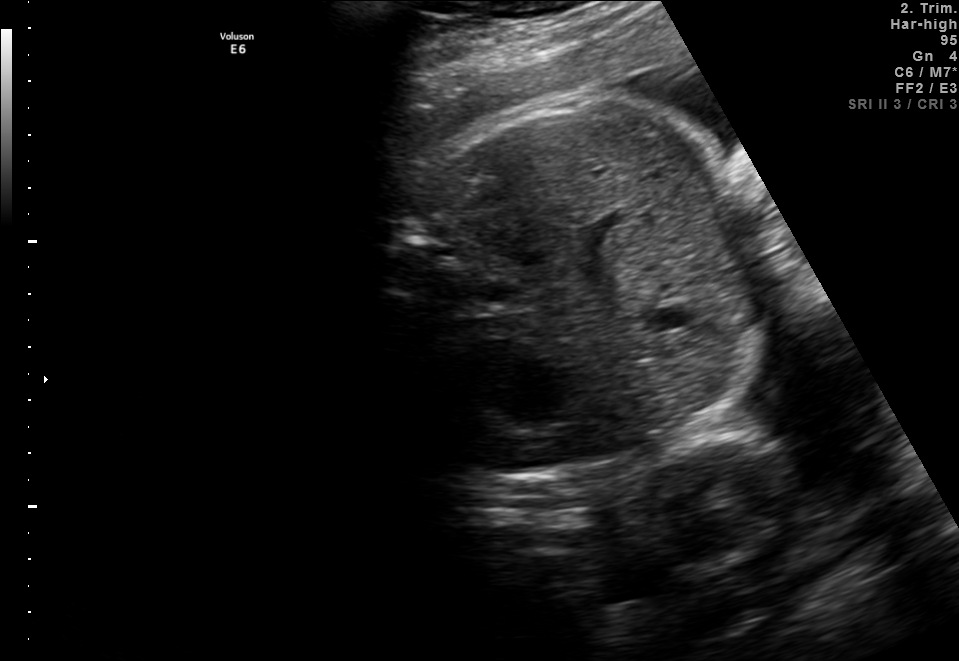
Identify the standard plane in this ultrasound image: fetal abdomen, fetal brain, fetal femur, fetal thorax, maternal cervix, or other. If it's fetal brain and one of the three standard brain planes (trans-thalamic, trans-cerebellum, trans-ventricular), name which.

Fetal abdomen